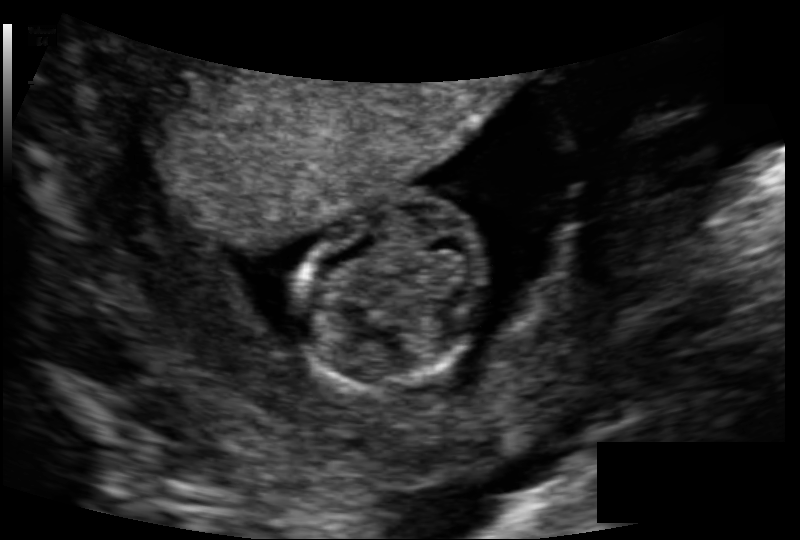
Fetal head ultrasound. Image width: 94.2 mm. Give [x1,y1,x2,y2] bounding boxes for each visible structure among: fetal head, CSP, LV.

Head: [298,197,494,387]